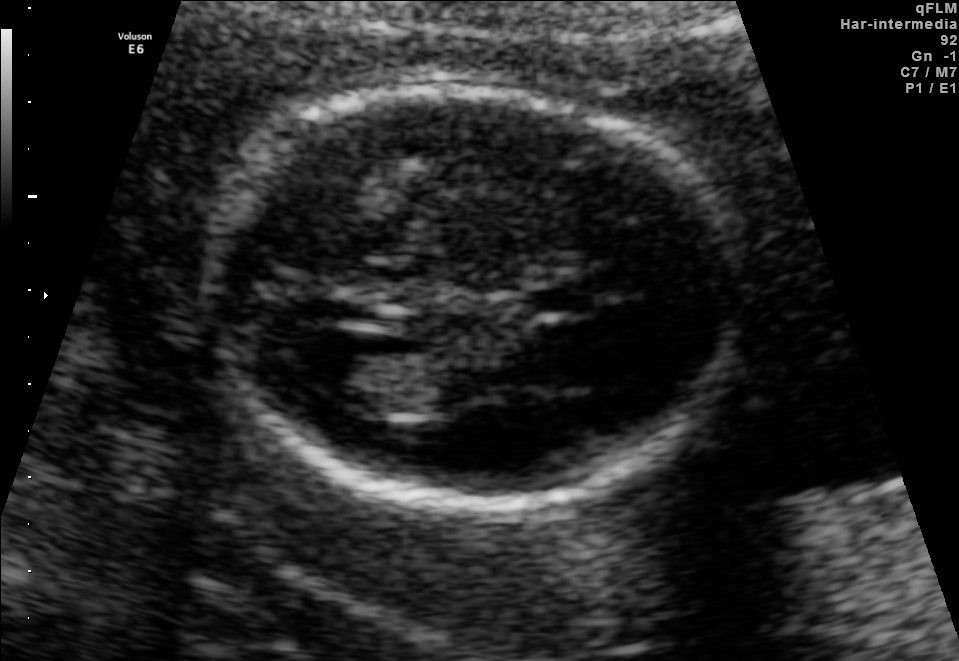
In this fetal brain, trans-ventricular plane, give the bounding box of the cavum septum pellucidum.

[523,288,597,313]